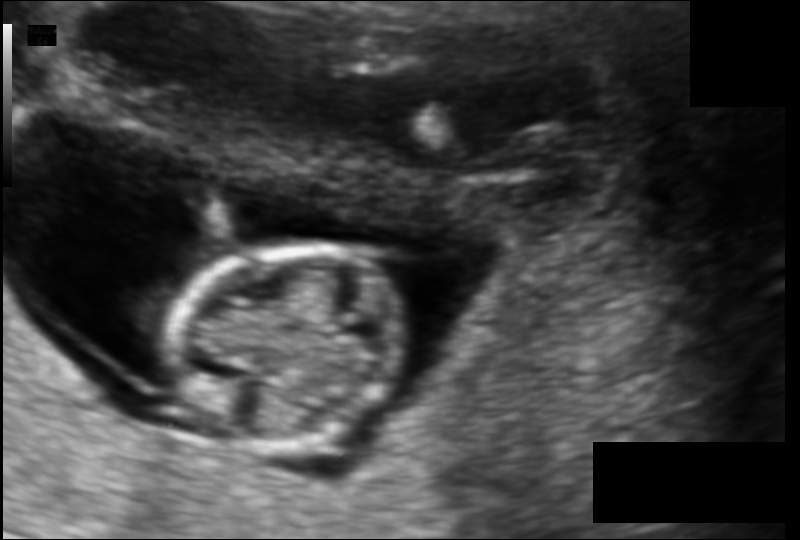
Fetal head ultrasound. Image width: 83.9 mm. Locate the fetal head.

Head: [165,244,405,443]